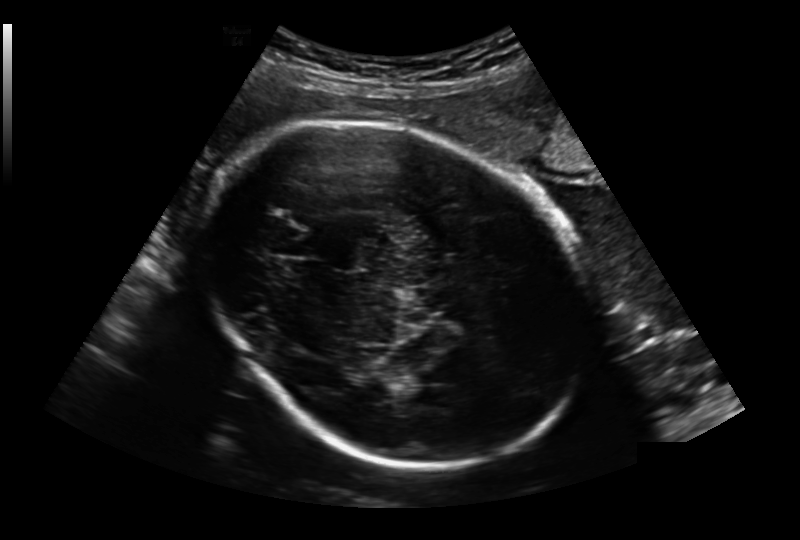
In this fetal head ultrasound, give the bounding box of the fetal head. Image width: 188.7 mm.

[202,121,593,465]